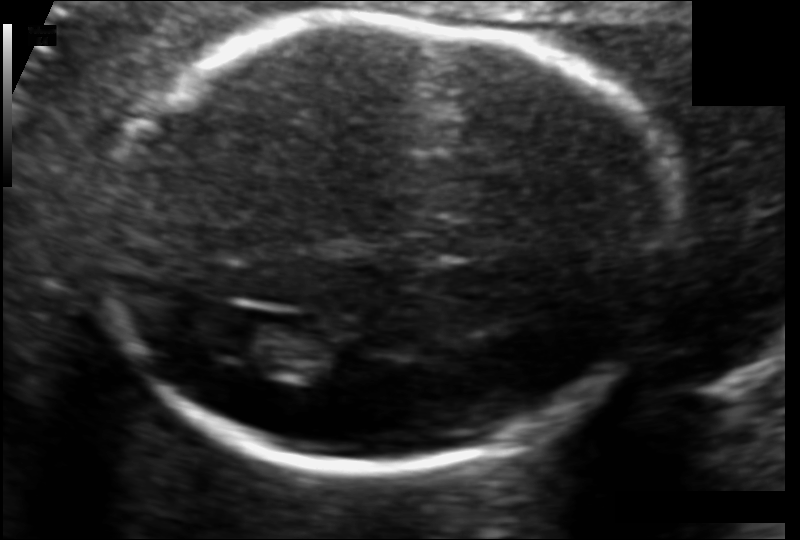
From this fetal ultrasound, estimate the head circumference (image width 84.9 mm).

Head circumference: 175.1 mm.